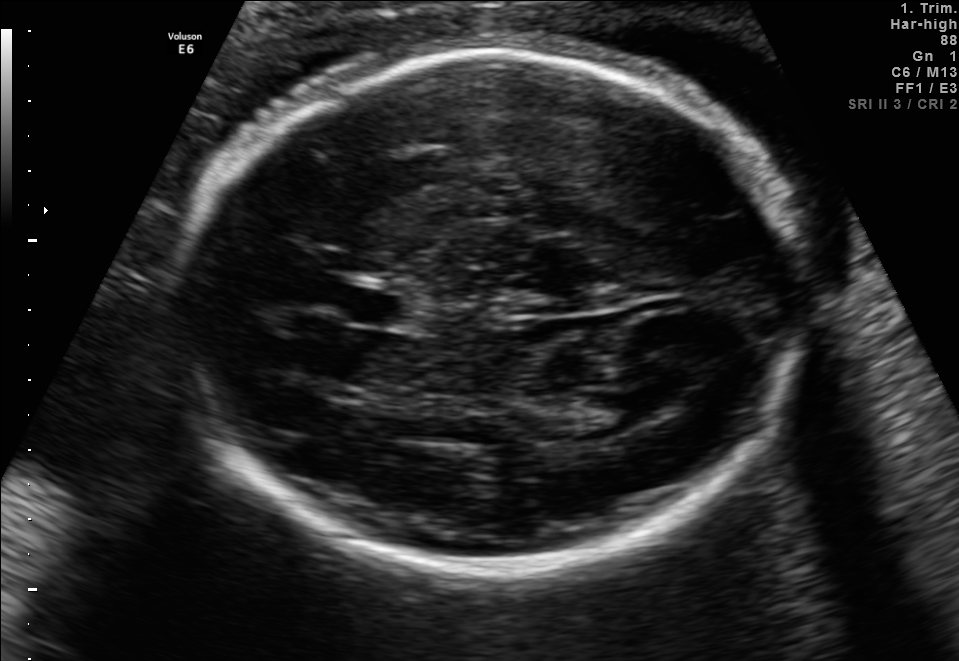
Fetal brain, trans-thalamic plane. Where is the cavum septum pellucidum?

CSP bounding box: [343,286,411,328]